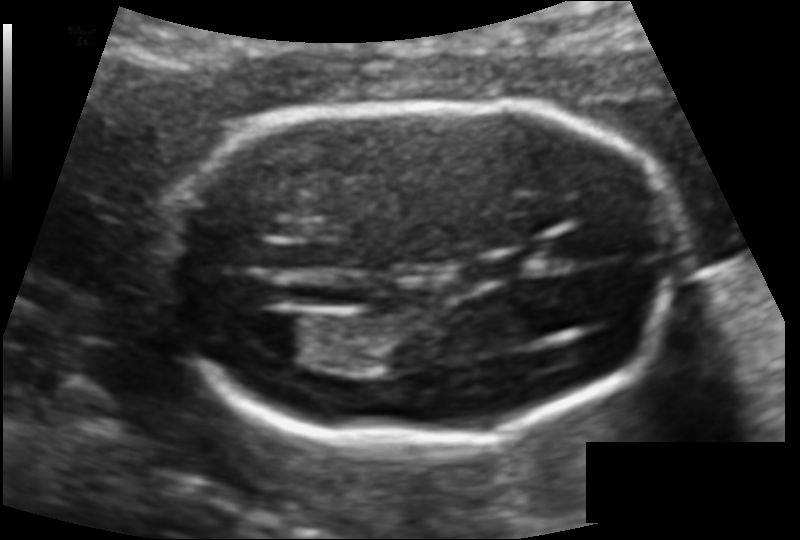
Estimate the fetal head circumference from this 2D ultrasound. Image width: 87.1 mm.

Head circumference: 155.3 mm.